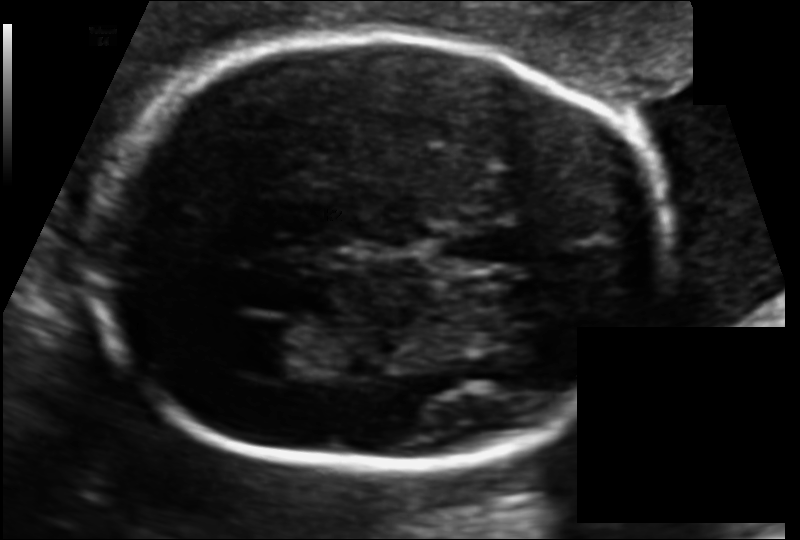
Fetal head ultrasound. Image width: 89.0 mm. Where is the lateral ventricle?

Lateral ventricle bounding box: [224,317,316,381]